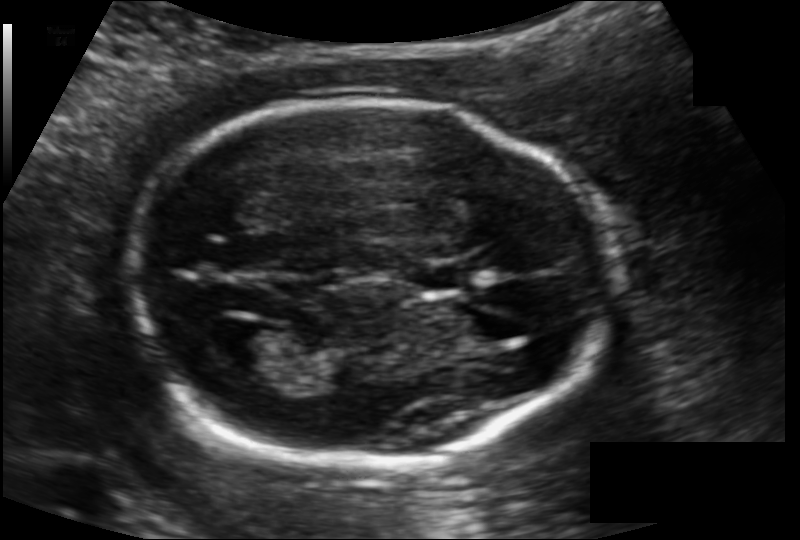
Fetal head ultrasound. Image width: 96.5 mm. Where is the lateral ventricle?

Lateral ventricle bounding box: [211,322,286,378]